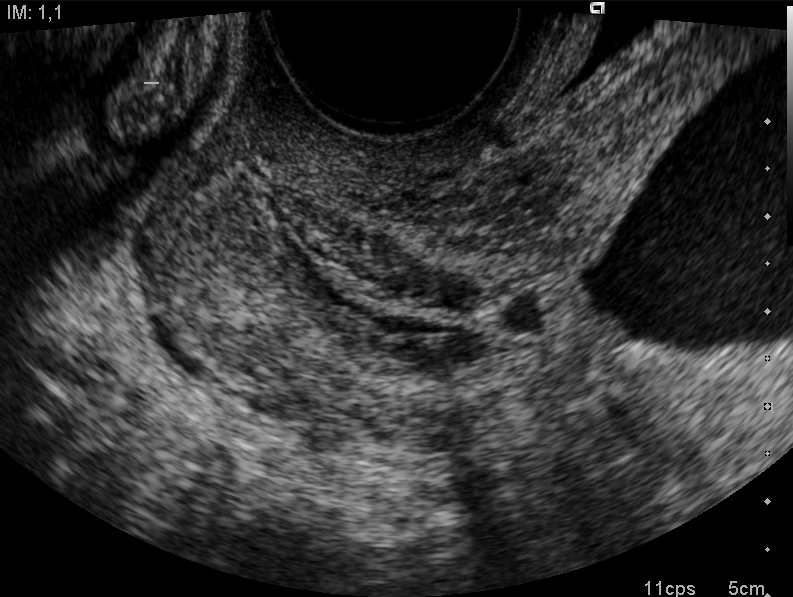
Which standard ultrasound plane is shown: fetal abdomen, fetal brain, fetal femur, fetal thorax, maternal cervix, or other? If it's fetal brain and one of the three standard brain planes (trans-thalamic, trans-cerebellum, trans-ventricular), name which.

Maternal cervix